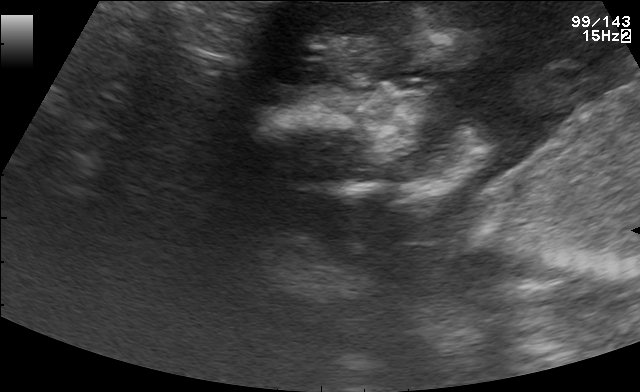
Identify the standard plane in this ultrasound image: fetal abdomen, fetal brain, fetal femur, fetal thorax, maternal cervix, or other. If it's fetal brain and one of the three standard brain planes (trans-thalamic, trans-cerebellum, trans-ventricular), name which.

Other